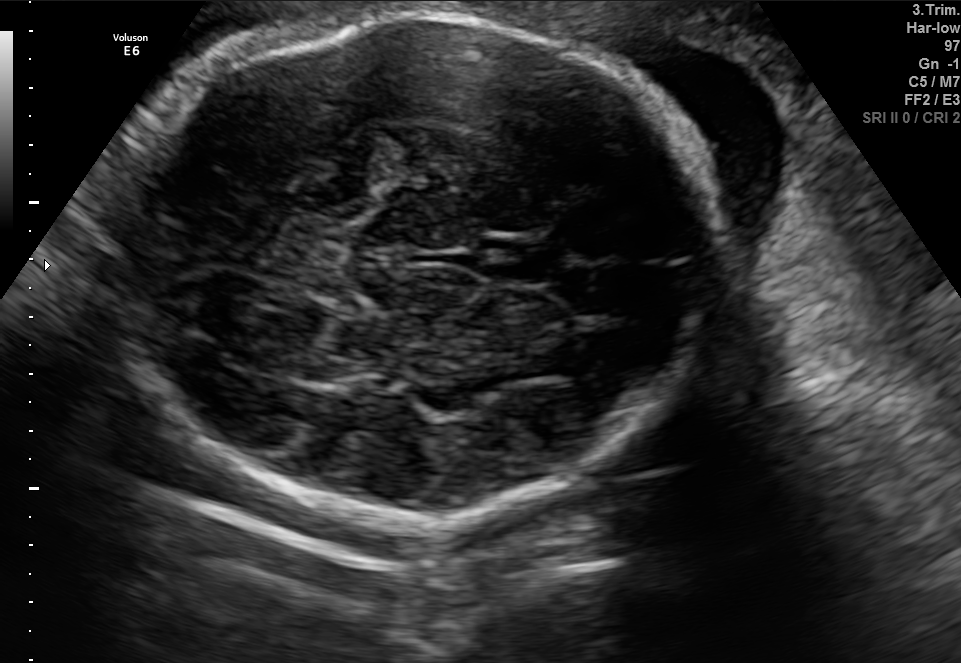
Which standard ultrasound plane is shown: fetal abdomen, fetal brain, fetal femur, fetal thorax, maternal cervix, or other? If it's fetal brain and one of the three standard brain planes (trans-thalamic, trans-cerebellum, trans-ventricular), name which.

Fetal brain (trans-thalamic plane)